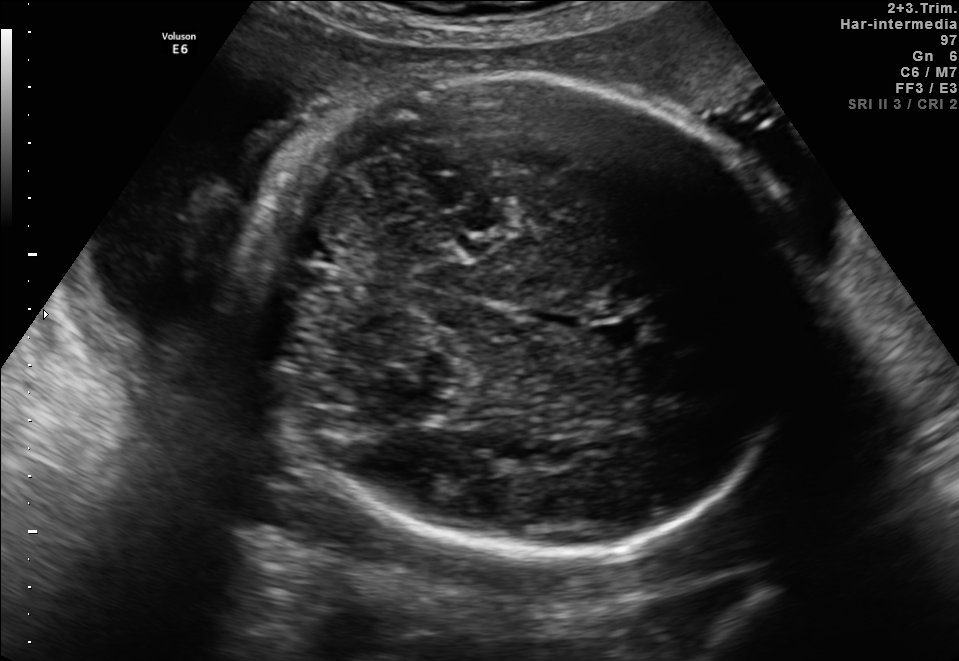
Fetal brain, trans-cerebellum plane. Give [x1,y1,x2,y2] bounding boxes for each visible structure among: fetal head, CSP, LV.

Head: [259,79,798,558]
CSP: [585,312,654,358]